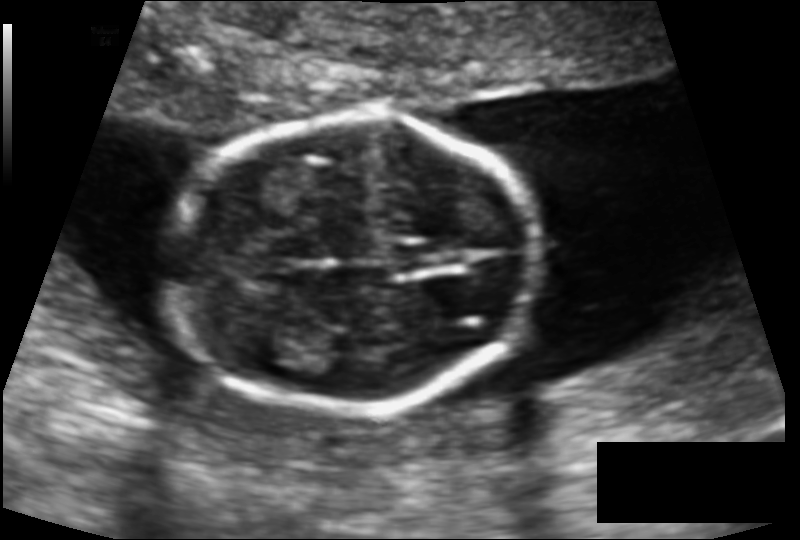
Estimate the fetal head circumference from this 2D ultrasound. Image width: 89.5 mm.

Head circumference: 122.0 mm.